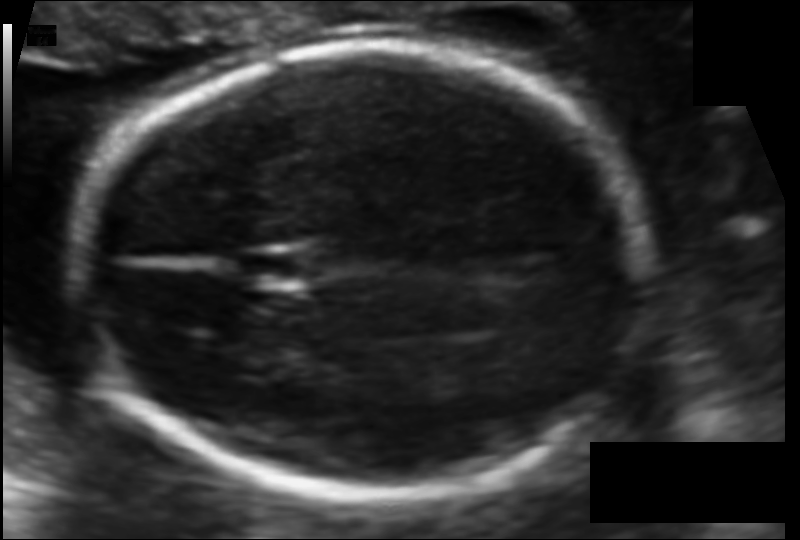
From this fetal ultrasound, estimate the head circumference (image width 84.8 mm).

Head circumference: 178.5 mm.